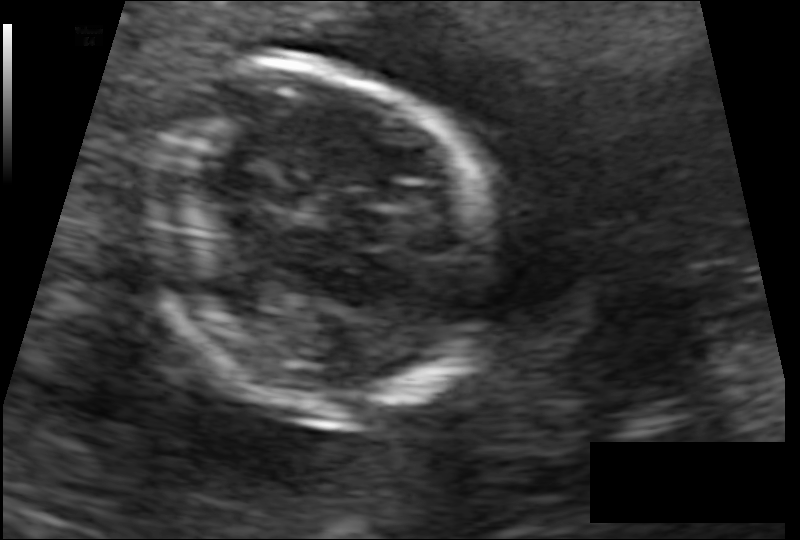
Estimate the fetal head circumference from this 2D ultrasound.

Head circumference: 104.7 mm (image width 73.2 mm).